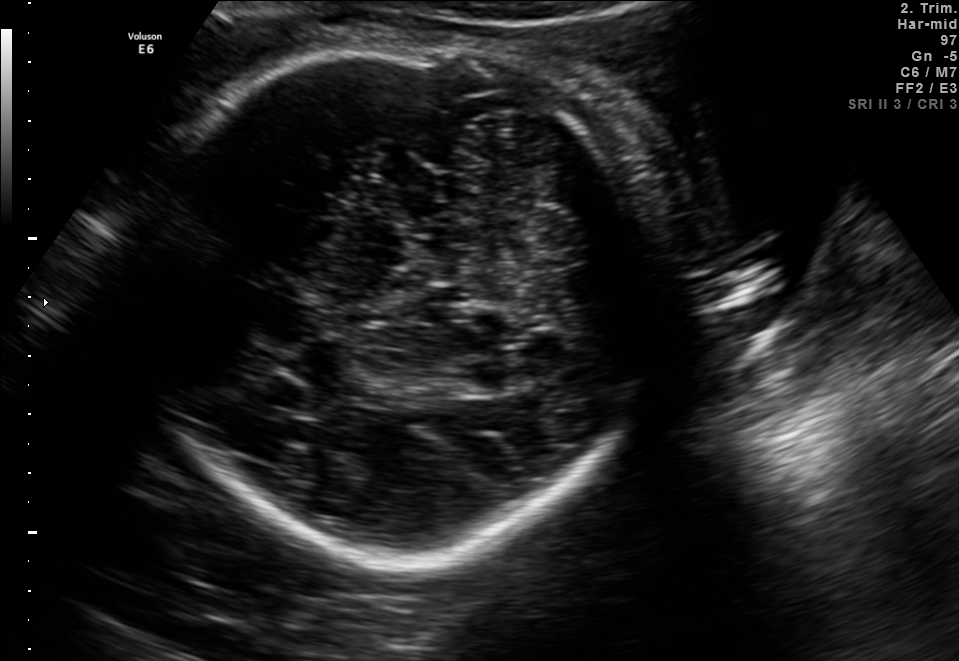
Fetal brain, trans-cerebellum plane. Locate the fetal head and, if visible, the cavum septum pellucidum (CSP) and lateral ventricle (LV). Give bounding boxes as [x1,y1,x2,y2].

Head: [134,45,649,554]